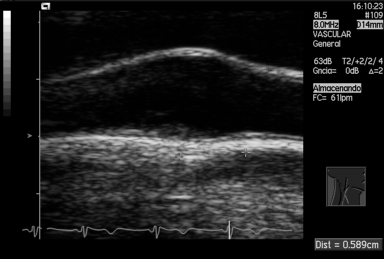
Which standard ultrasound plane is shown: fetal abdomen, fetal brain, fetal femur, fetal thorax, maternal cervix, or other? If it's fetal brain and one of the three standard brain planes (trans-thalamic, trans-cerebellum, trans-ventricular), name which.

Other